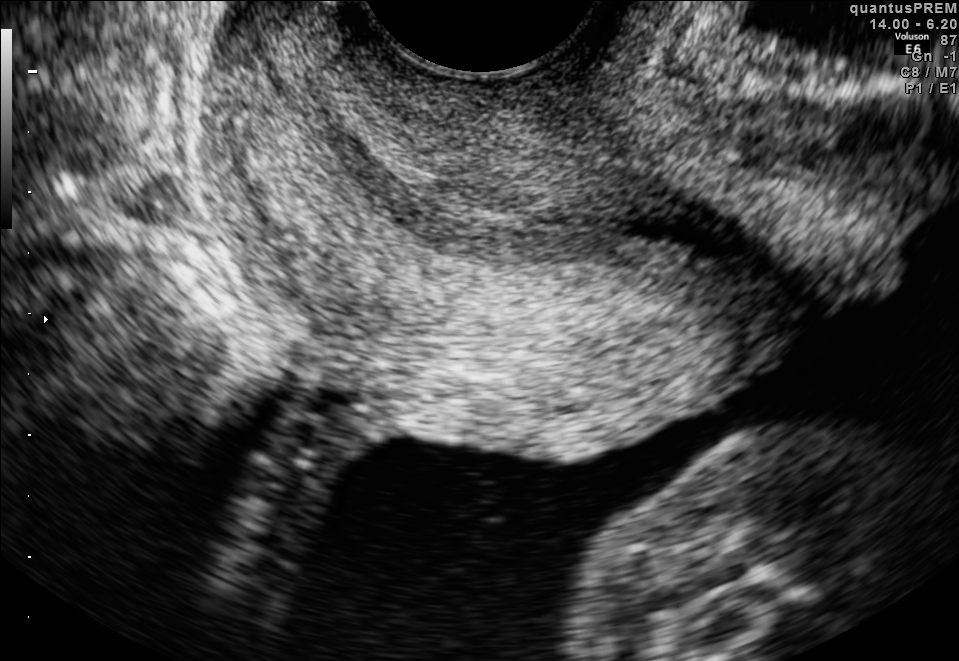
This is a 2D ultrasound frame. Does it show fetal abdomen, fetal brain, fetal femur, fetal thorax, maternal cervix, or other? If it's fetal brain and one of the three standard brain planes (trans-thalamic, trans-cerebellum, trans-ventricular), name which.

Maternal cervix